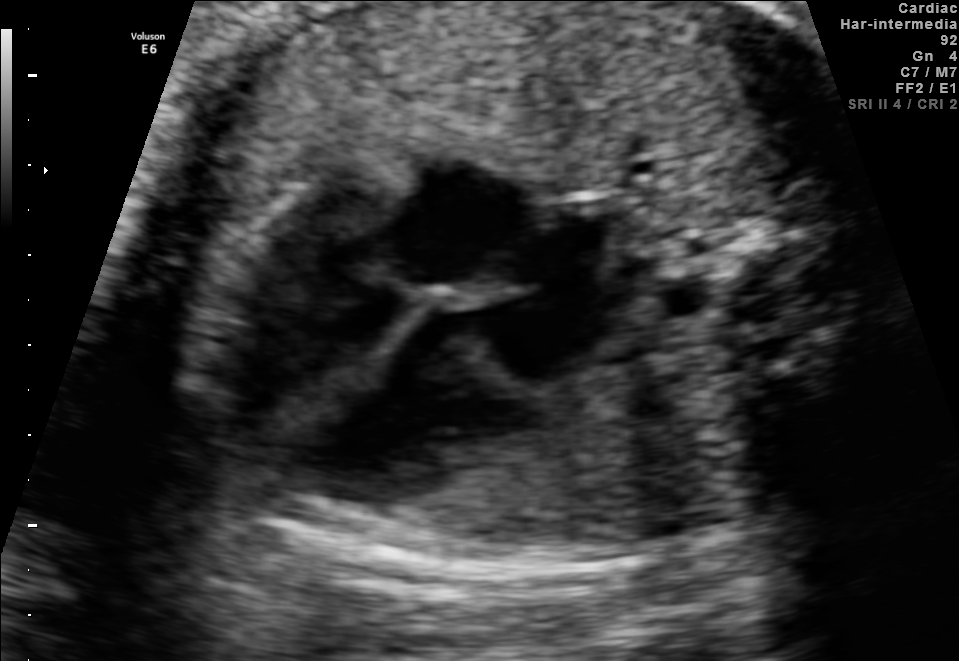
Identify the standard plane in this ultrasound image: fetal abdomen, fetal brain, fetal femur, fetal thorax, maternal cervix, or other. If it's fetal brain and one of the three standard brain planes (trans-thalamic, trans-cerebellum, trans-ventricular), name which.

Fetal thorax